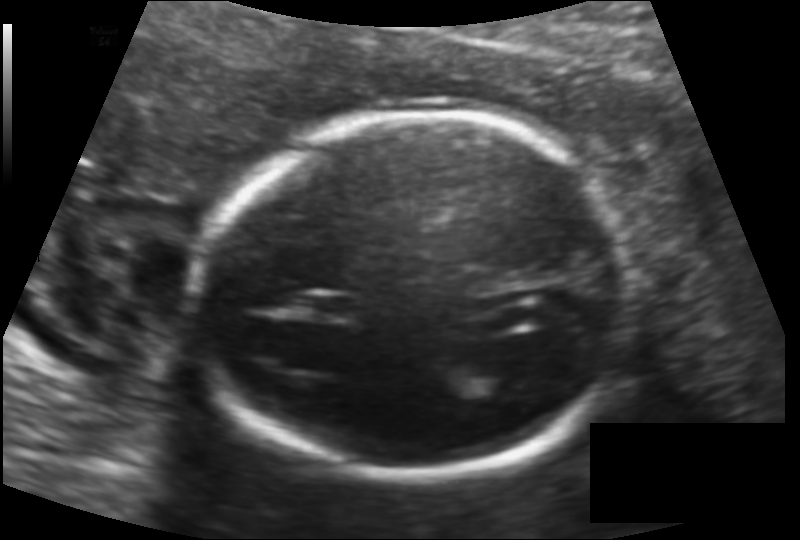
What is the fetal head circumference? Image width is 104.4 mm.

169.5 mm